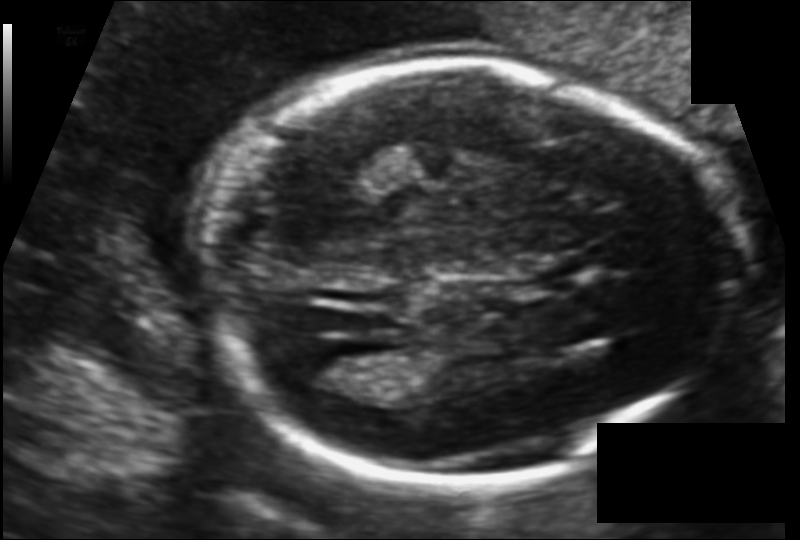
Fetal head ultrasound. Image width: 93.1 mm. Locate the fetal head and, if visible, the cavum septum pellucidum (CSP) and lateral ventricle (LV). Give bounding boxes as [x1,y1,x2,y2].

Head: [198,60,736,485]
Lateral ventricle: [289,342,376,396]